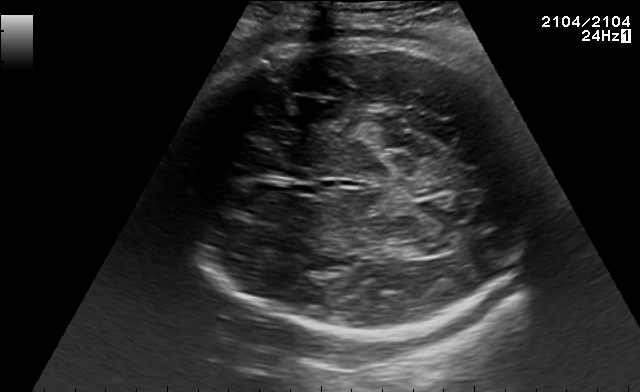
Fetal brain, trans-thalamic plane. Give [x1,y1,x2,y2] bounding boxes for each visible structure among: fetal head, CSP, LV.

Head: [168,40,538,335]
CSP: [293,185,317,194]
Lateral ventricle: [412,234,459,258]